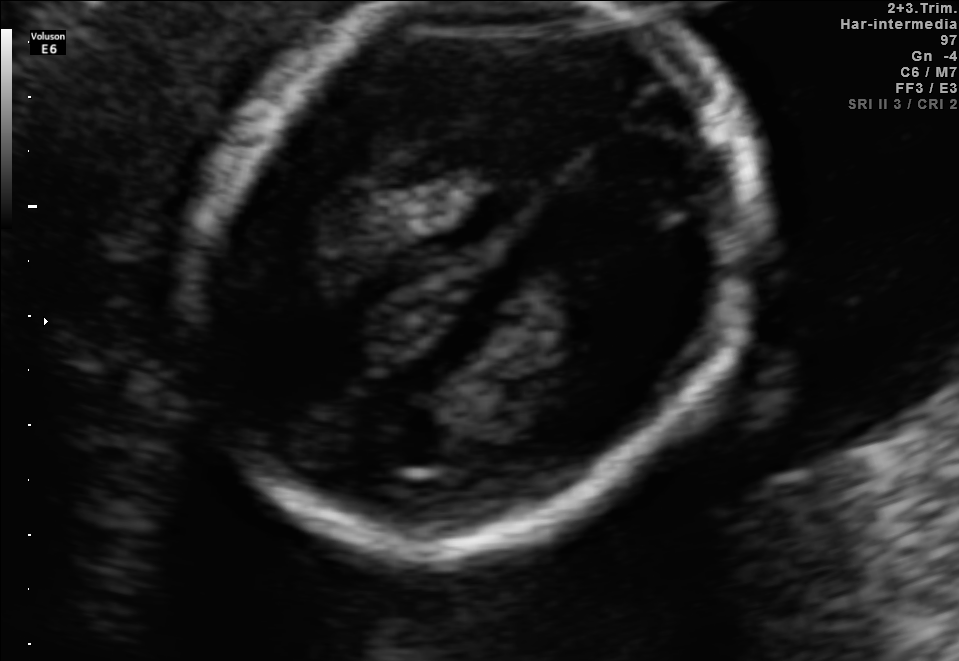
Classify this ultrasound image as one of these — fetal abdomen, fetal brain, fetal femur, fetal thorax, maternal cervix, or other. If it's fetal brain and one of the three standard brain planes (trans-thalamic, trans-cerebellum, trans-ventricular), name which.

Fetal brain (trans-thalamic plane)